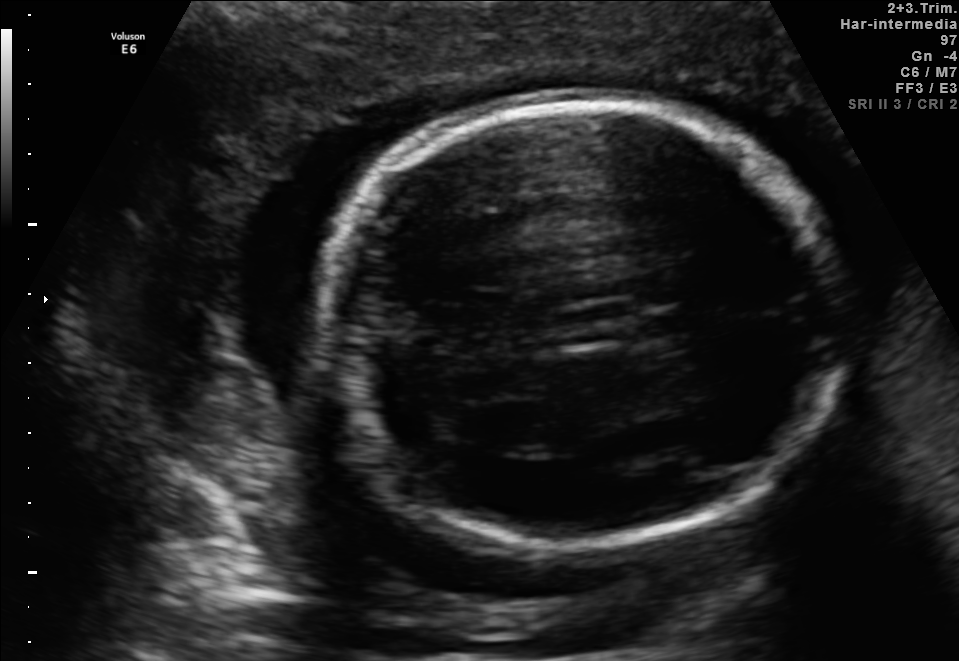
This is a 2D ultrasound frame. Does it show fetal abdomen, fetal brain, fetal femur, fetal thorax, maternal cervix, or other? If it's fetal brain and one of the three standard brain planes (trans-thalamic, trans-cerebellum, trans-ventricular), name which.

Fetal brain (trans-thalamic plane)